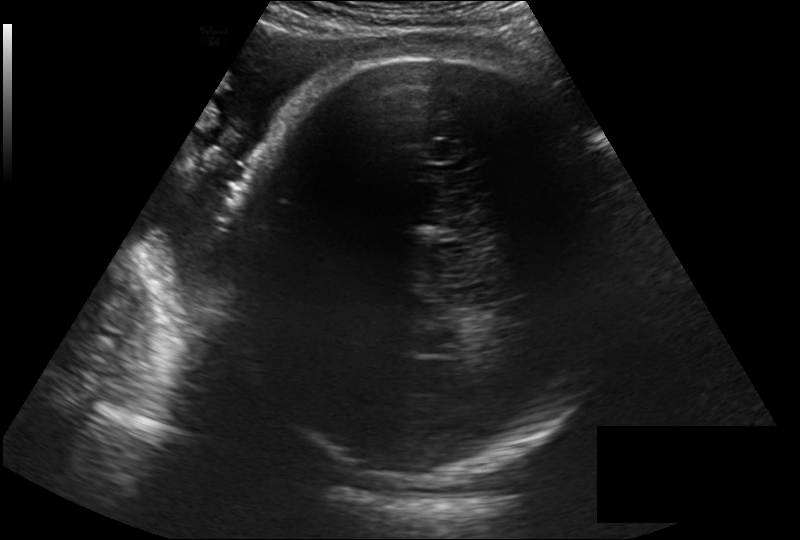
In this fetal head ultrasound, give bounding boxes for the head outline, cavum septum pellucidum (CSP), and lateral ventricle (LV), where visible. Image width: 206.0 mm.

Head: [224,54,625,483]